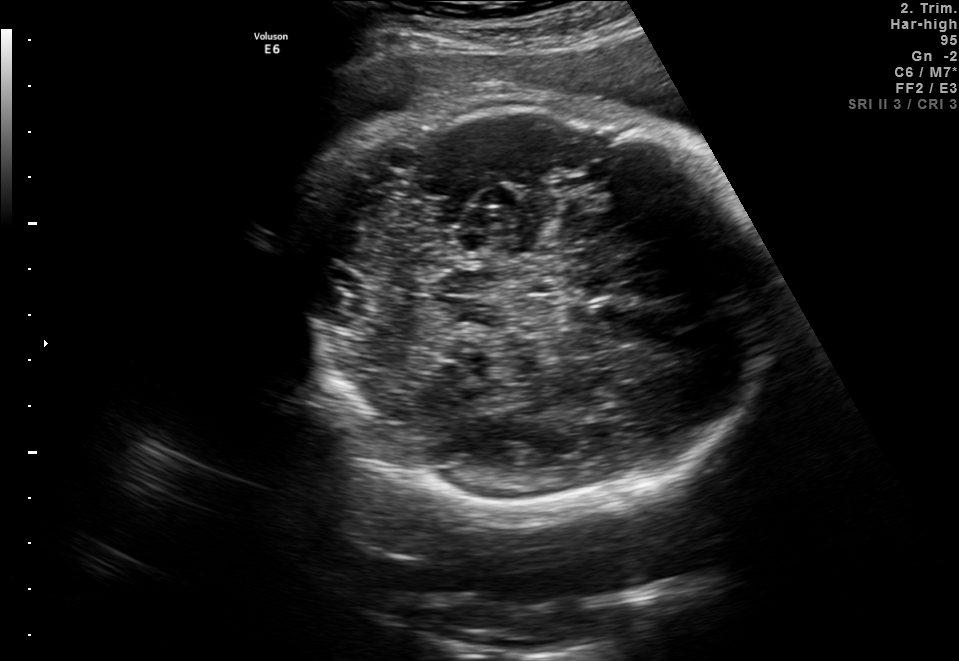
Classify this ultrasound image as one of these — fetal abdomen, fetal brain, fetal femur, fetal thorax, maternal cervix, or other. If it's fetal brain and one of the three standard brain planes (trans-thalamic, trans-cerebellum, trans-ventricular), name which.

Fetal brain (trans-thalamic plane)